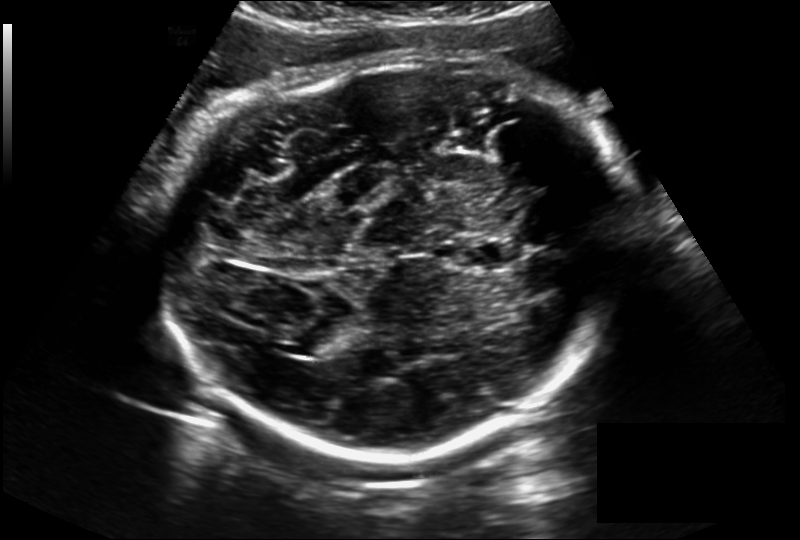
Estimate the fetal head circumference from this 2D ultrasound.

Head circumference: 315.8 mm (image width 182.1 mm).